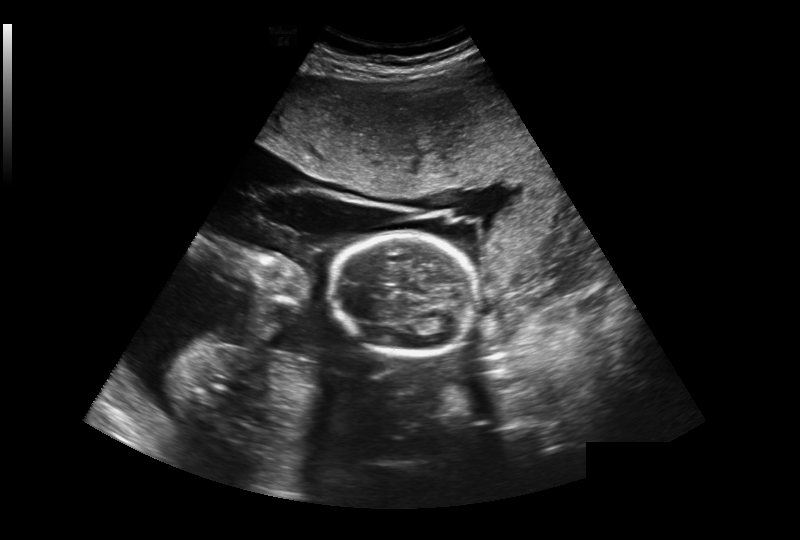
In this fetal head ultrasound, give the bounding box of the fetal head. Image width: 314.6 mm.

[331,234,477,355]